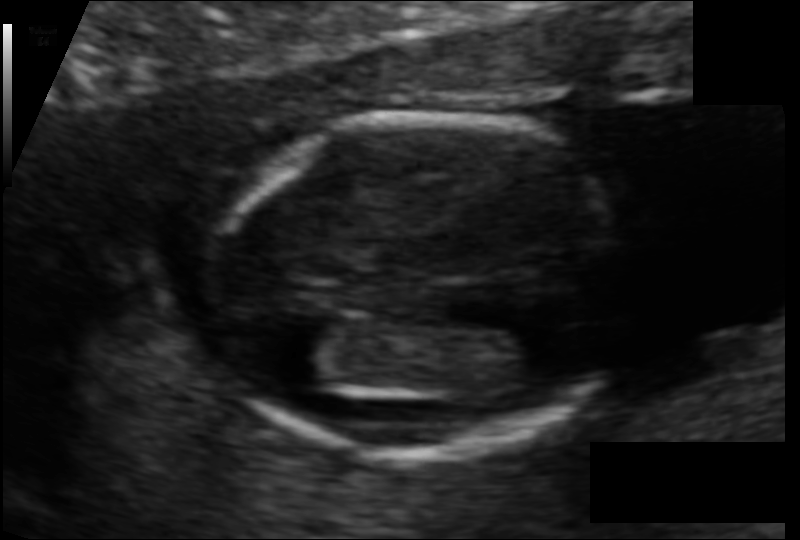
Estimate the fetal head circumference from this 2D ultrasound. Image width: 65.5 mm.

Head circumference: 101.1 mm.